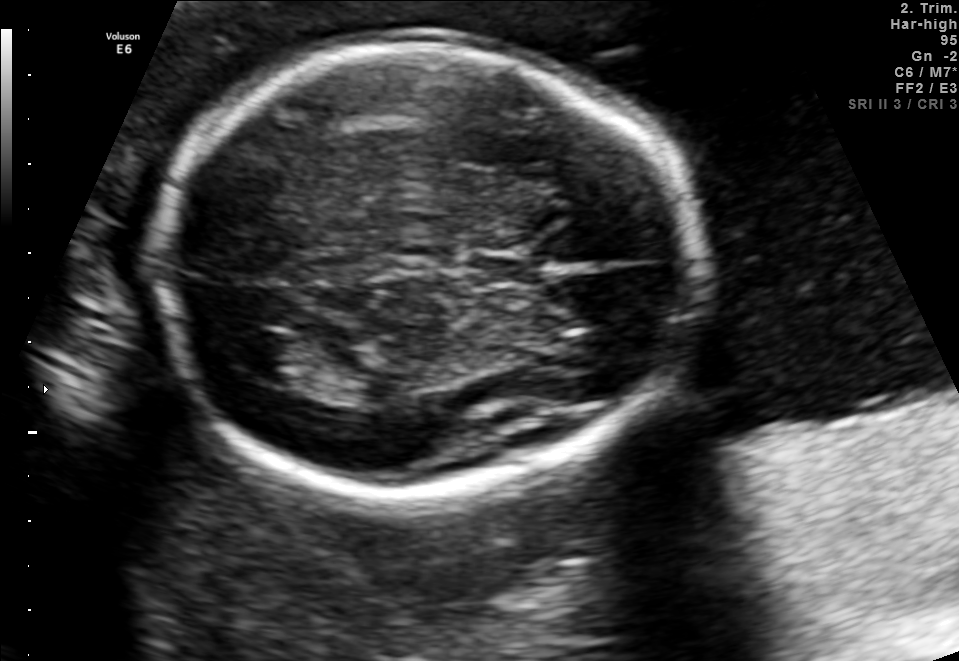
Fetal brain, trans-thalamic plane. Where is the fetal head?

Head bounding box: [151,41,698,496]